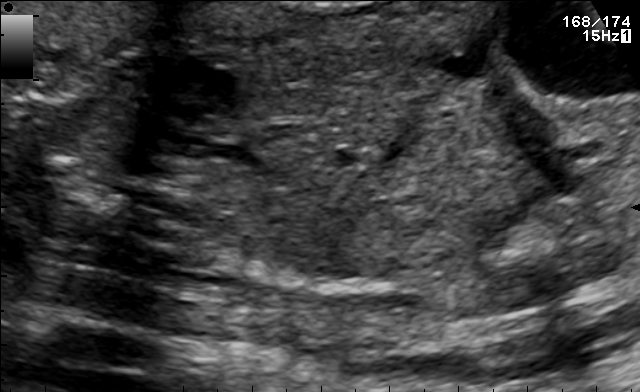
Classify this ultrasound image as one of these — fetal abdomen, fetal brain, fetal femur, fetal thorax, maternal cervix, or other. If it's fetal brain and one of the three standard brain planes (trans-thalamic, trans-cerebellum, trans-ventricular), name which.

Other